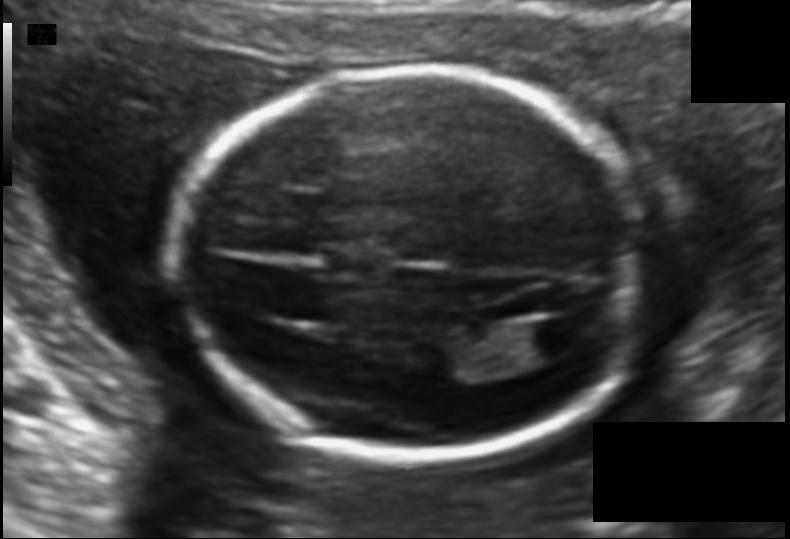
Estimate the fetal head circumference from this 2D ultrasound.

Head circumference: 170.2 mm (image width 95.9 mm).